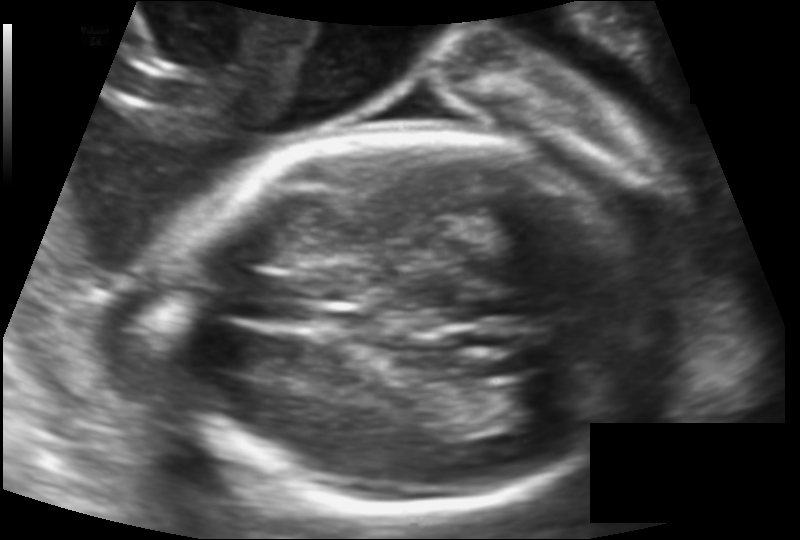
From this fetal ultrasound, estimate the head circumference (image width 106.2 mm).

Head circumference: 177.5 mm.